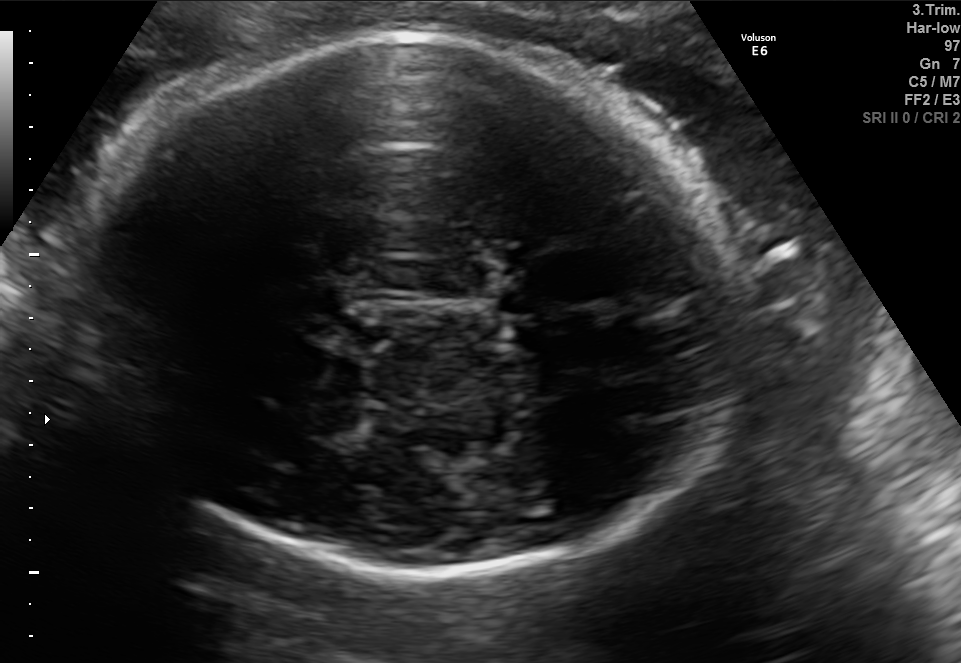
Fetal brain, trans-thalamic plane. Locate the fetal head.

Head: [80,37,735,578]